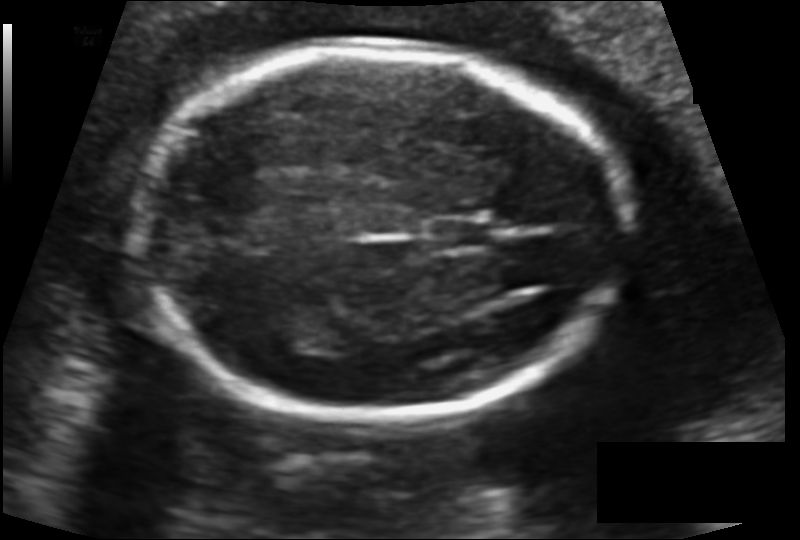
Estimate the fetal head circumference from this 2D ultrasound.

Head circumference: 171.8 mm (image width 98.1 mm).